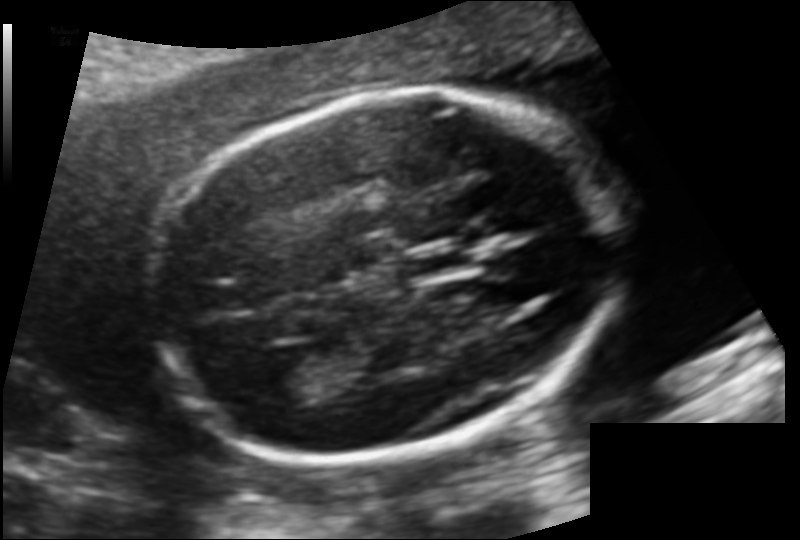
In this fetal head ultrasound, give the bounding box of the lateral ventricle. Image width: 96.3 mm.

[256,352,337,411]